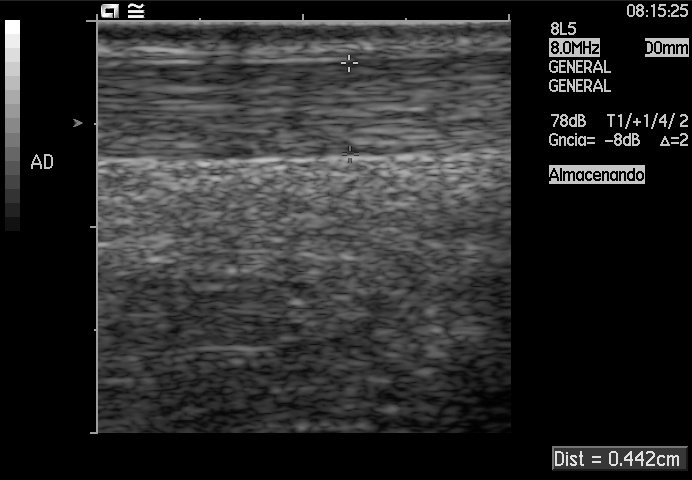
This is a 2D ultrasound frame. Does it show fetal abdomen, fetal brain, fetal femur, fetal thorax, maternal cervix, or other? If it's fetal brain and one of the three standard brain planes (trans-thalamic, trans-cerebellum, trans-ventricular), name which.

Other